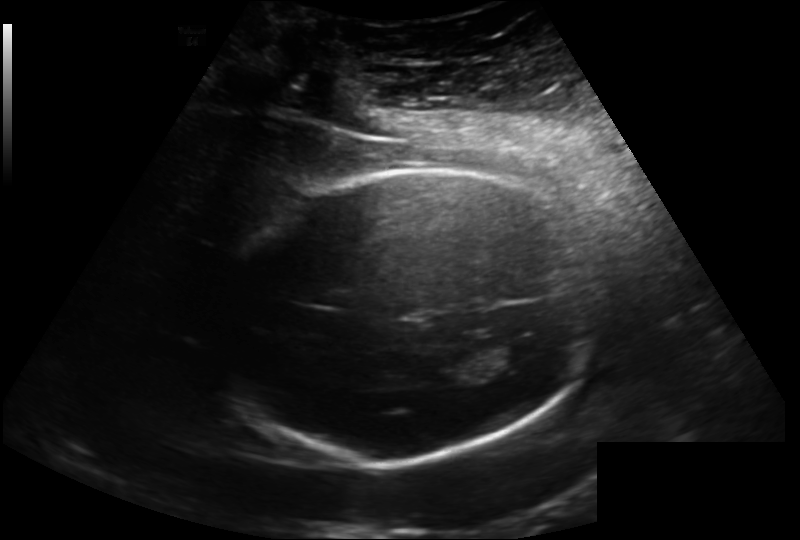
What is the fetal head circumference? Image width is 161.6 mm.

220.9 mm